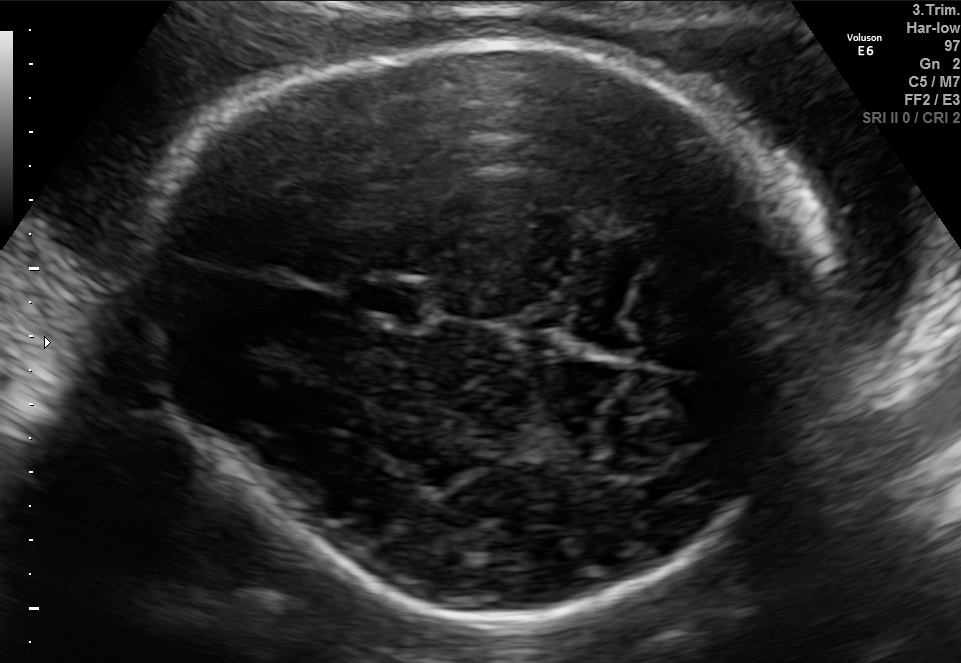
In this fetal brain, trans-thalamic plane, give the bounding box of the cavum septum pellucidum.

[354,277,427,328]